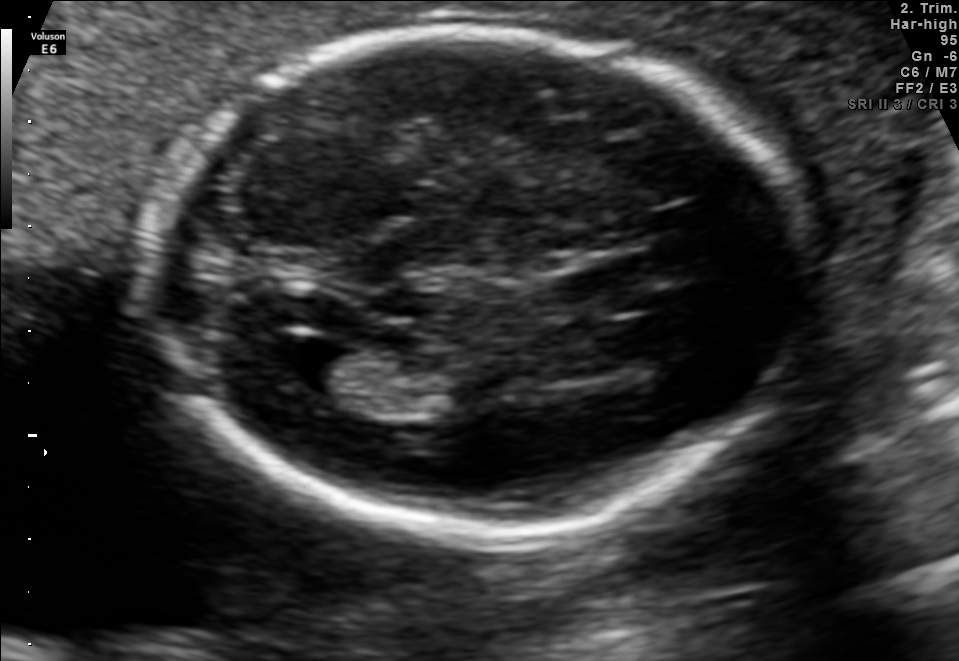
In this fetal brain, trans-ventricular plane, give the bounding box of the lateral ventricle.

[249,314,361,403]